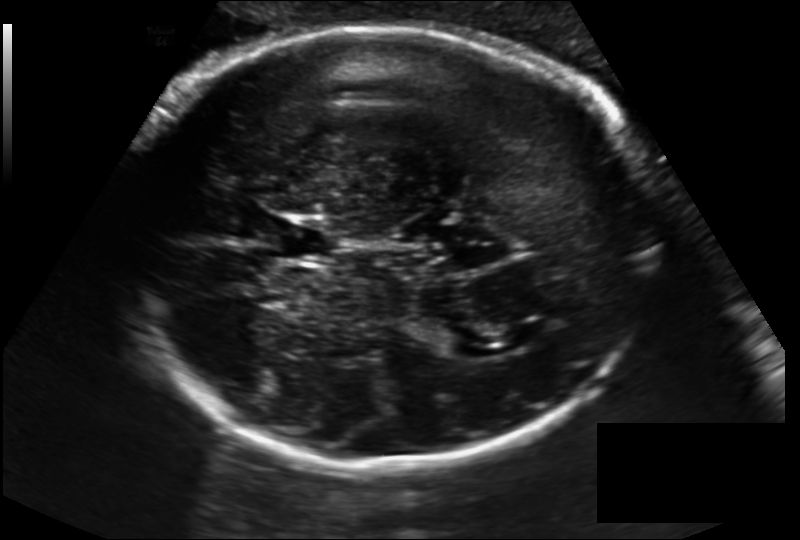
Fetal head ultrasound. Image width: 155.1 mm. Where is the cavum septum pellucidum?

CSP bounding box: [260,215,332,264]